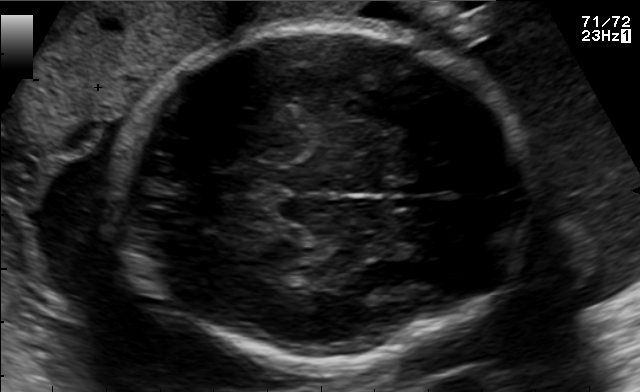
In this fetal brain, trans-thalamic plane, give the bounding box of the fetal head.

[112,27,528,364]